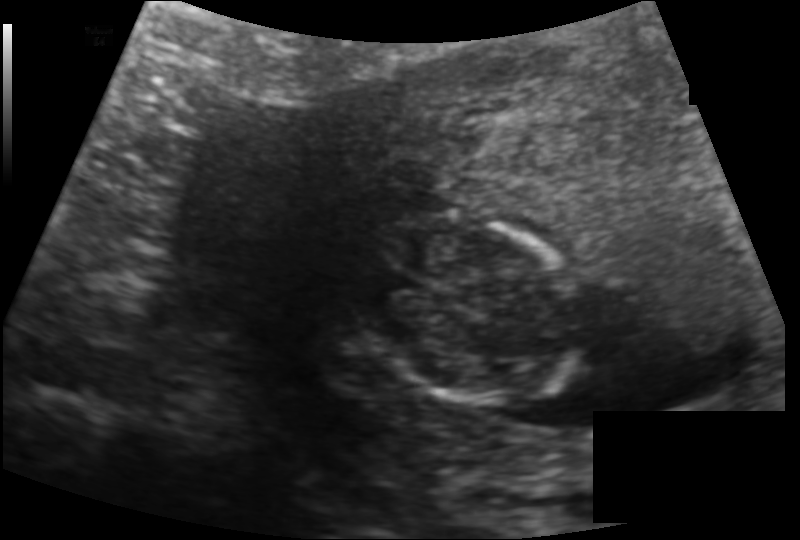
In this fetal head ultrasound, give the bounding box of the fetal head. Image width: 102.6 mm.

[360,215,581,404]